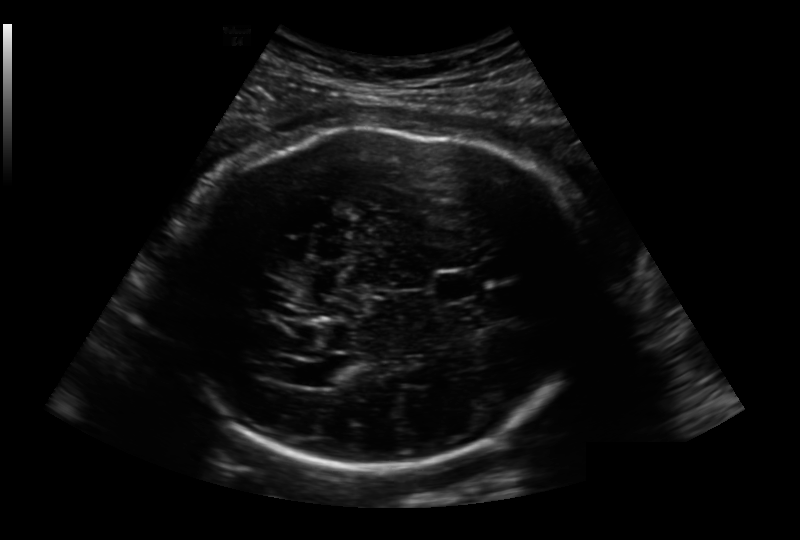
Fetal head ultrasound. Image width: 188.6 mm. Locate the cavum septum pellucidum.

CSP: [432,264,488,305]